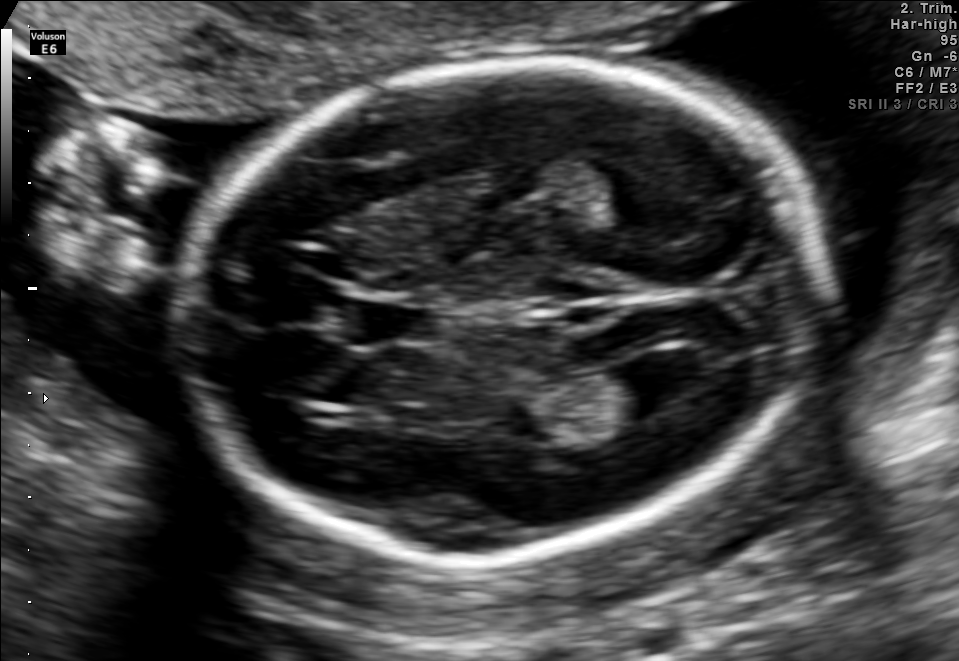
In this fetal brain, trans-ventricular plane, give bounding boxes for the head outline, cavum septum pellucidum (CSP), and lateral ventricle (LV), where visible.

Head: [167,46,844,571]
CSP: [346,302,441,344]
Lateral ventricle: [605,333,717,424]